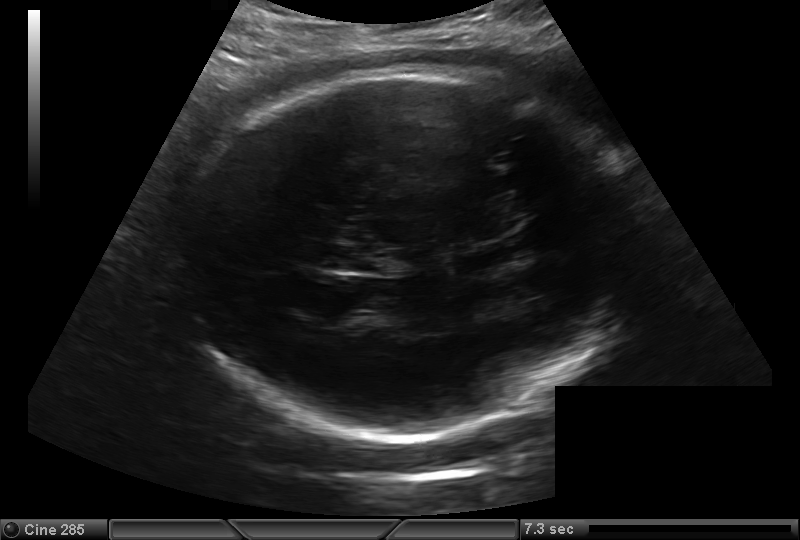
Fetal head ultrasound. Image width: 173.2 mm. Locate the fetal head and, if visible, the cavum septum pellucidum (CSP) and lateral ventricle (LV). Give bounding boxes as [x1,y1,x2,y2].

Head: [189,66,631,441]